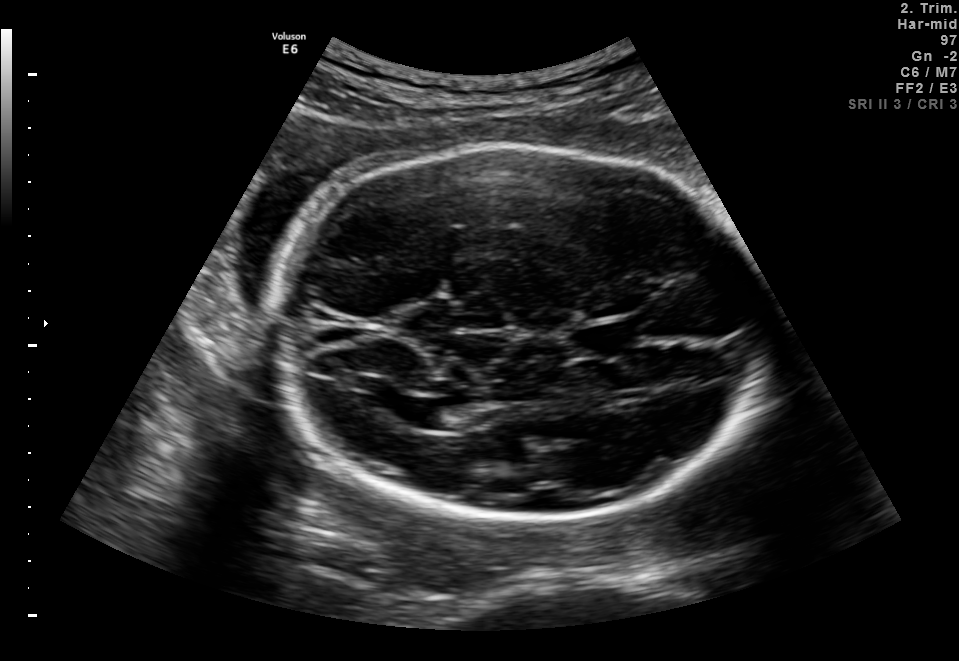
Fetal brain, trans-ventricular plane. Where is the fetal head?

Head bounding box: [268,142,773,529]